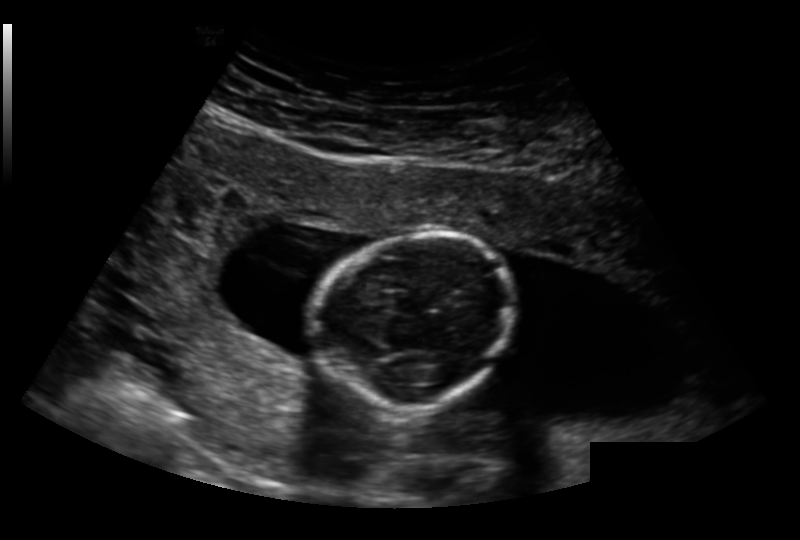
What is the fetal head circumference? Image width is 152.4 mm.

116.8 mm